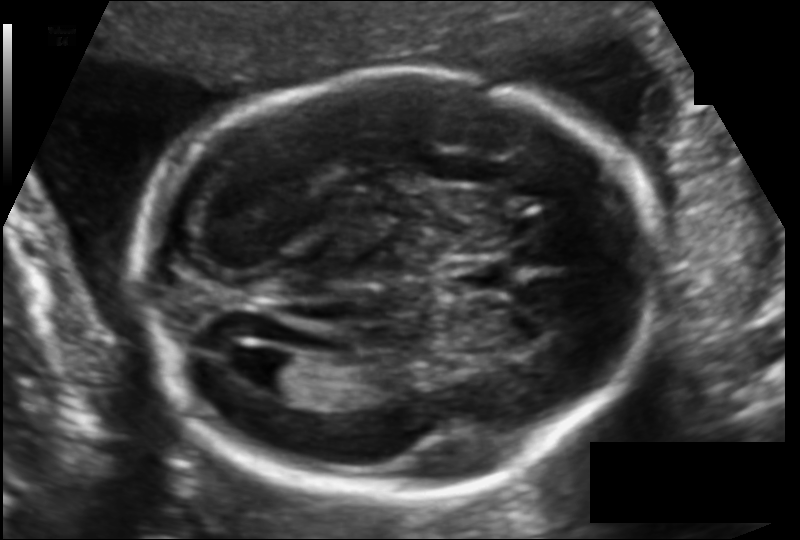
Fetal head ultrasound. Image width: 97.1 mm. Where is the cavum septum pellucidum?

CSP bounding box: [450,258,508,292]